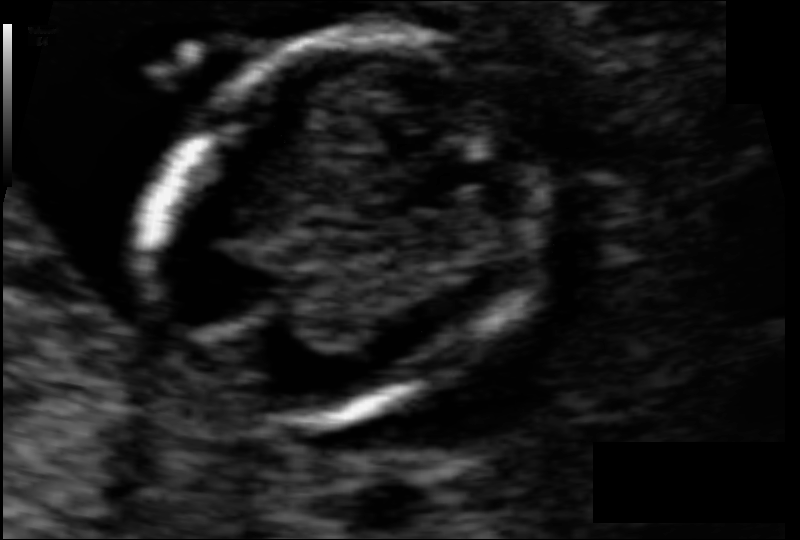
Estimate the fetal head circumference from this 2D ultrasound.

Head circumference: 79.0 mm (image width 48.5 mm).